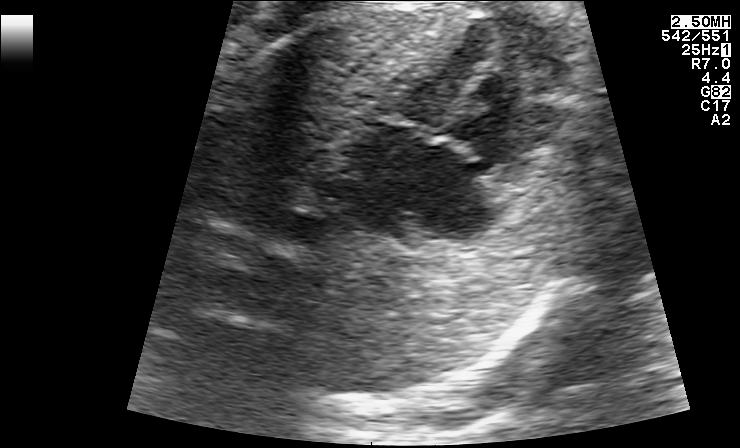
Identify the standard plane in this ultrasound image: fetal abdomen, fetal brain, fetal femur, fetal thorax, maternal cervix, or other. If it's fetal brain and one of the three standard brain planes (trans-thalamic, trans-cerebellum, trans-ventricular), name which.

Fetal thorax